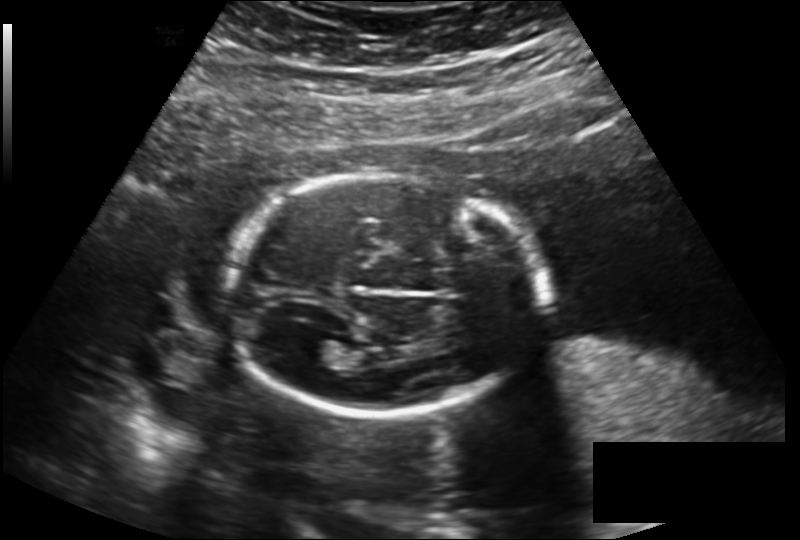
Fetal head ultrasound. Image width: 150.8 mm. Where is the fetal head?

Head bounding box: [224,173,546,413]